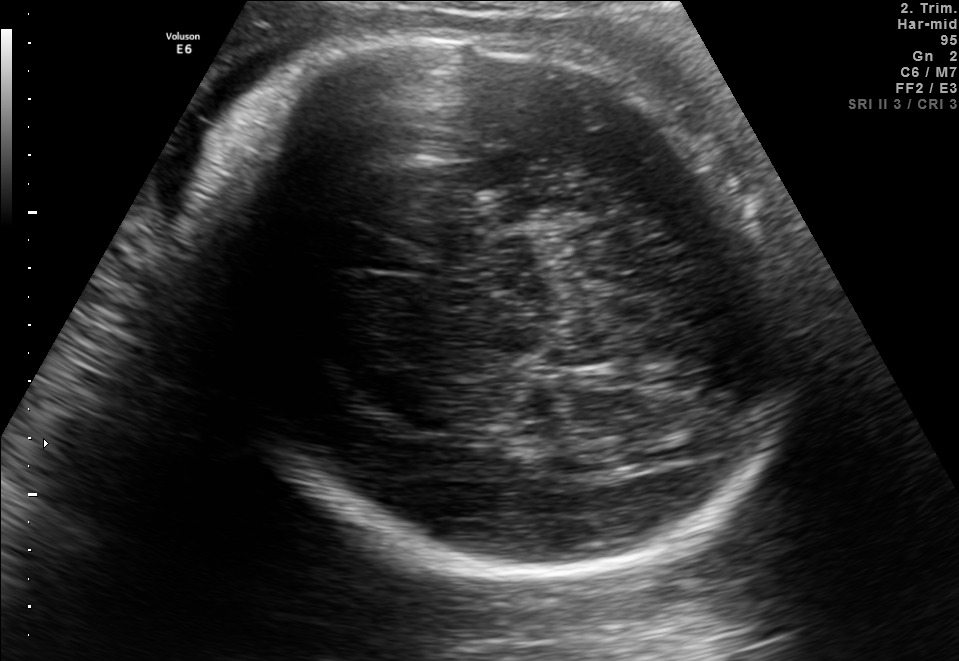
Which standard ultrasound plane is shown: fetal abdomen, fetal brain, fetal femur, fetal thorax, maternal cervix, or other? If it's fetal brain and one of the three standard brain planes (trans-thalamic, trans-cerebellum, trans-ventricular), name which.

Fetal brain (trans-thalamic plane)